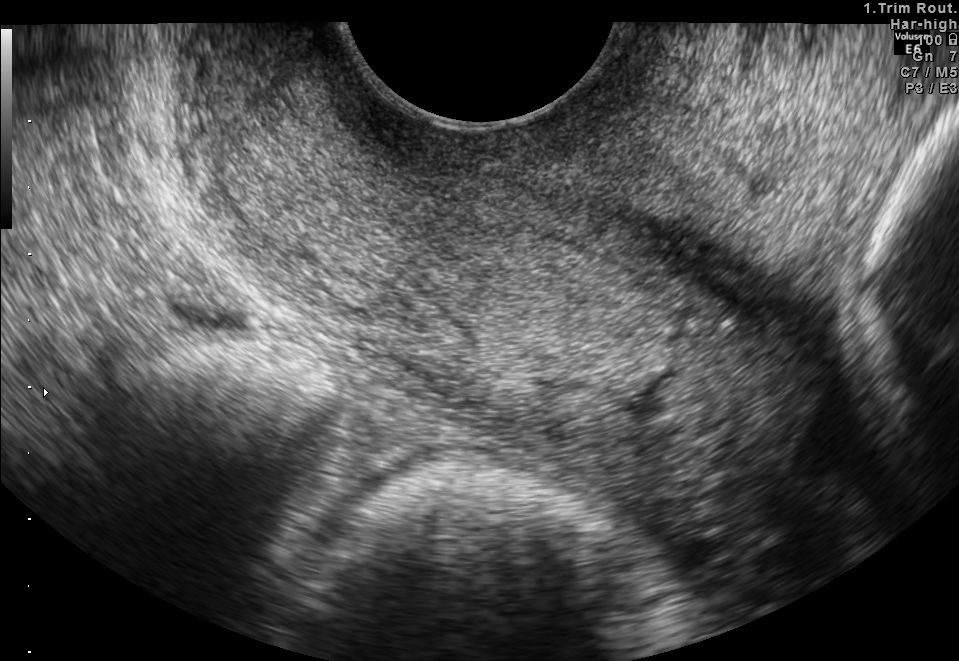
Identify the standard plane in this ultrasound image: fetal abdomen, fetal brain, fetal femur, fetal thorax, maternal cervix, or other. If it's fetal brain and one of the three standard brain planes (trans-thalamic, trans-cerebellum, trans-ventricular), name which.

Maternal cervix